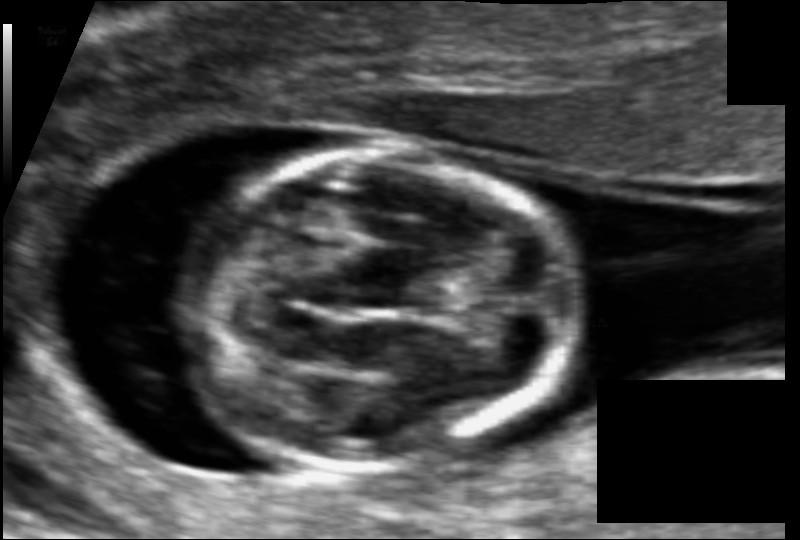
Estimate the fetal head circumference from this 2D ultrasound.

Head circumference: 79.0 mm (image width 53.6 mm).